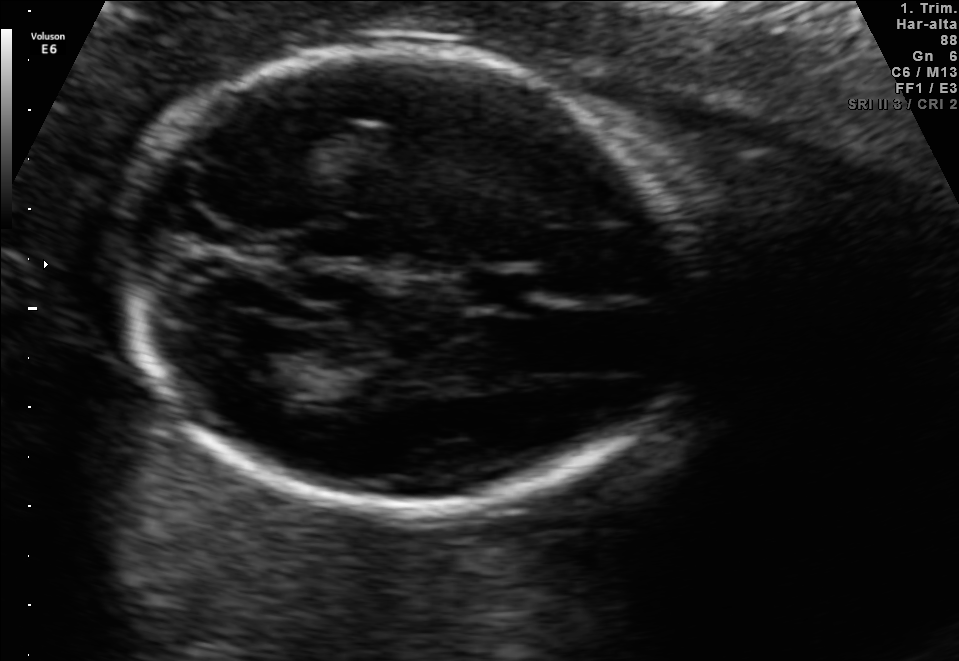
Fetal brain, trans-thalamic plane. Where is the lateral ventricle?

Lateral ventricle bounding box: [227,339,321,404]